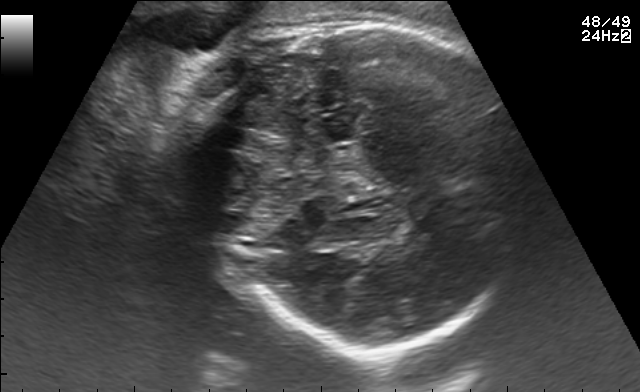
Fetal brain, trans-thalamic plane. Locate the fetal head.

Head: [187,15,531,344]